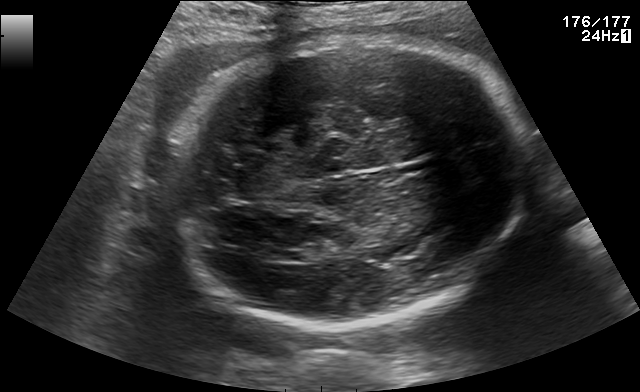
In this fetal brain, trans-thalamic plane, give the bounding box of the lateral ventricle.

[270,251,307,263]